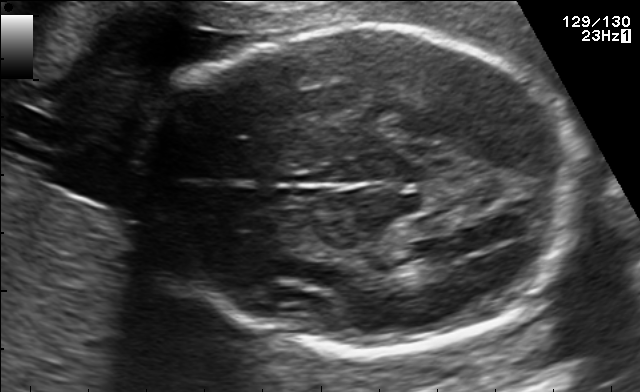
In this fetal brain, trans-ventricular plane, give the bounding box of the fetal head.

[138,21,590,357]